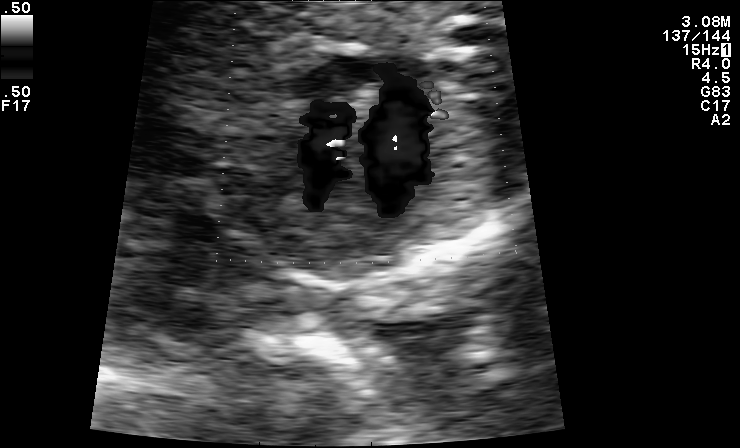
Which standard ultrasound plane is shown: fetal abdomen, fetal brain, fetal femur, fetal thorax, maternal cervix, or other? If it's fetal brain and one of the three standard brain planes (trans-thalamic, trans-cerebellum, trans-ventricular), name which.

Other